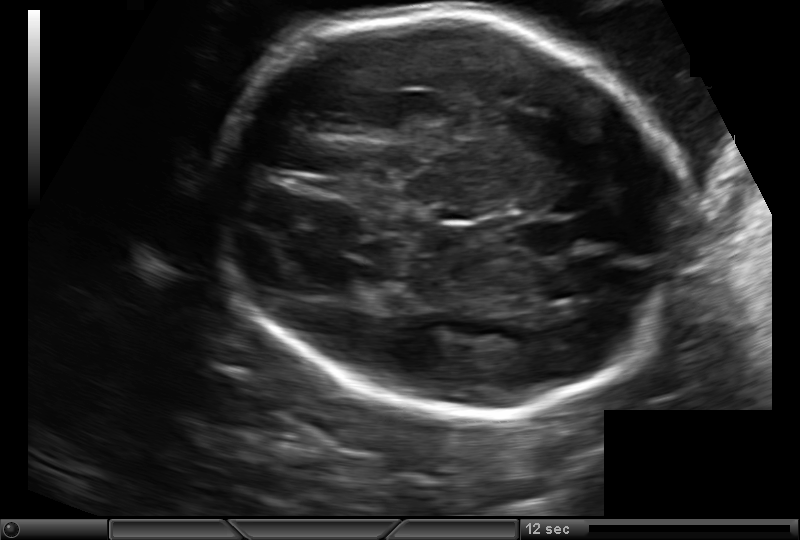
In this fetal head ultrasound, give the bounding box of the fetal head. Image width: 137.2 mm.

[216,14,689,415]